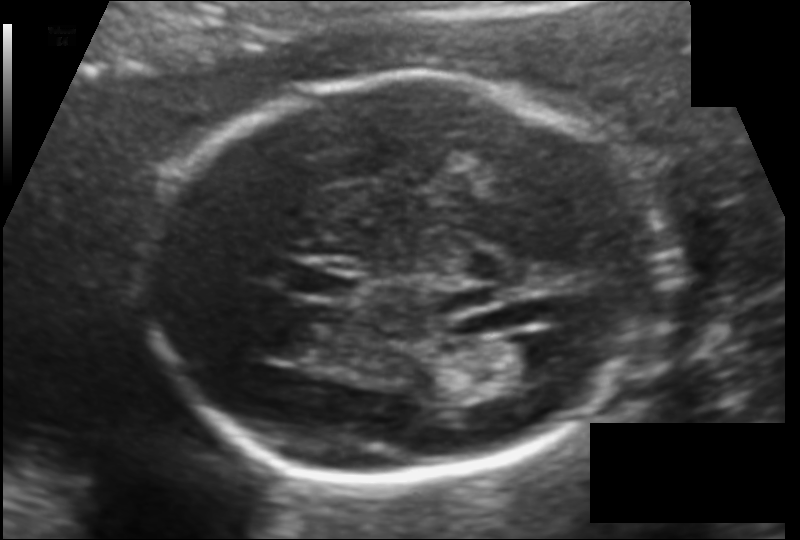
Estimate the fetal head circumference from this 2D ultrasound. Image width: 95.9 mm.

Head circumference: 179.7 mm.